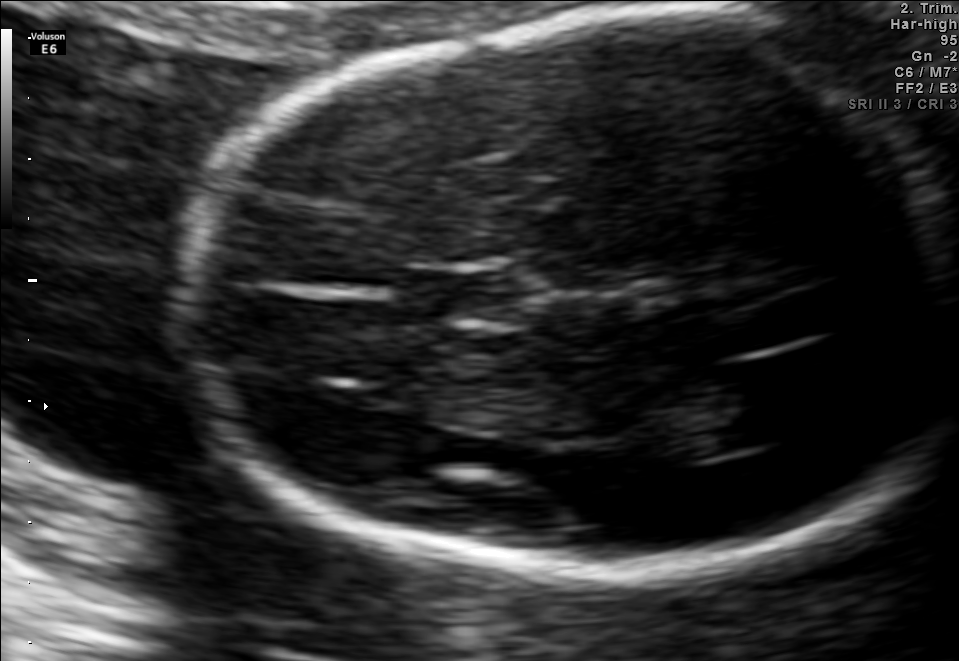
Fetal brain, trans-thalamic plane. Locate the fetal head.

Head: [182,19,955,572]